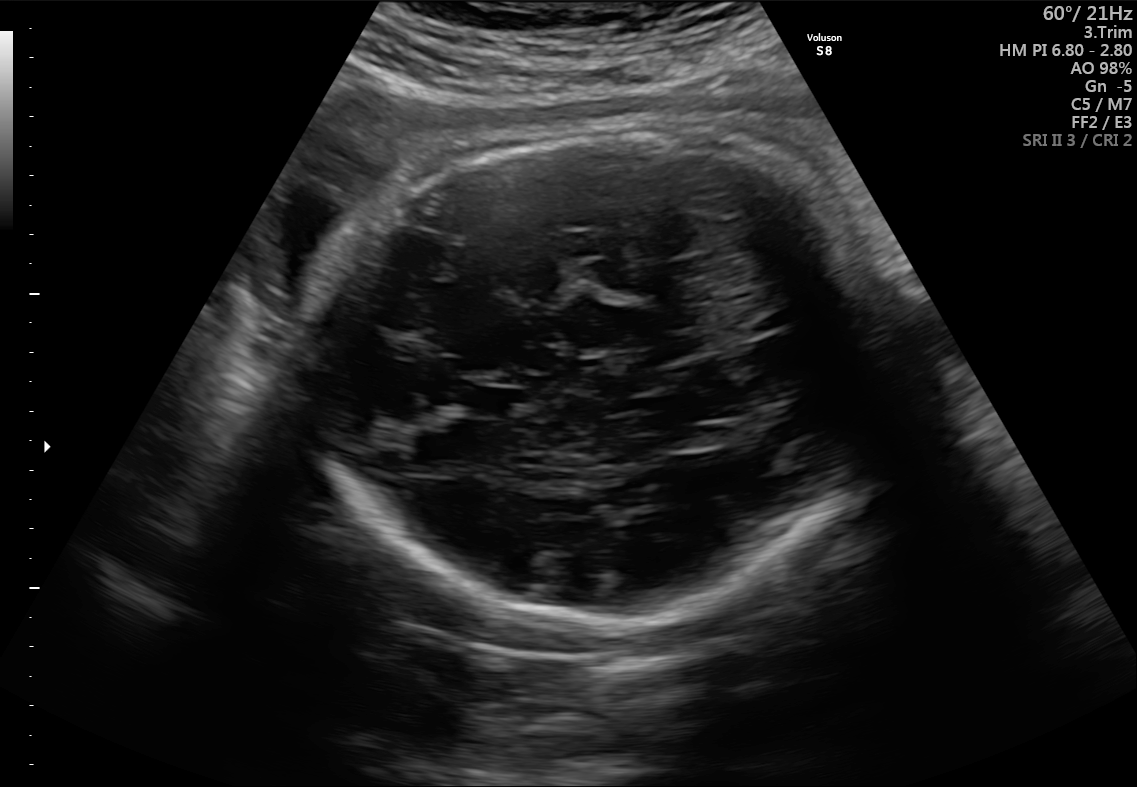
Fetal brain, trans-thalamic plane. Where is the lateral ventricle?

Lateral ventricle bounding box: [670,421,734,452]